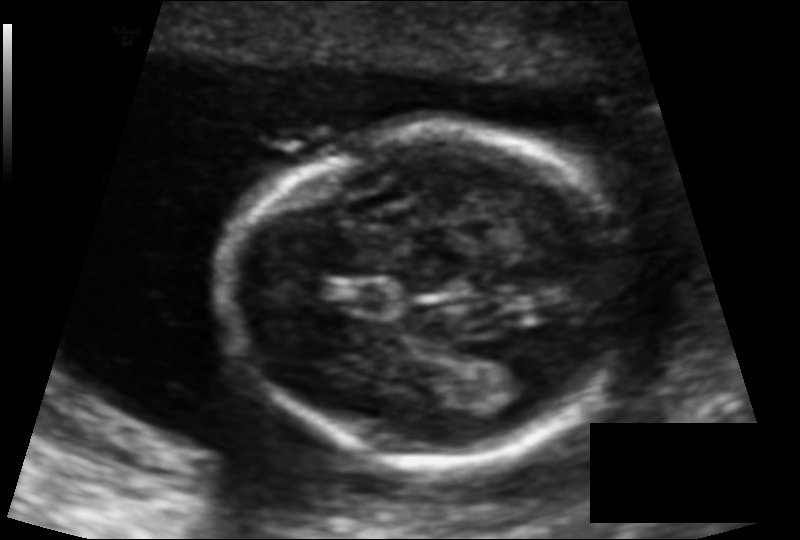
What is the fetal head circumference? Image width is 81.7 mm.

121.3 mm